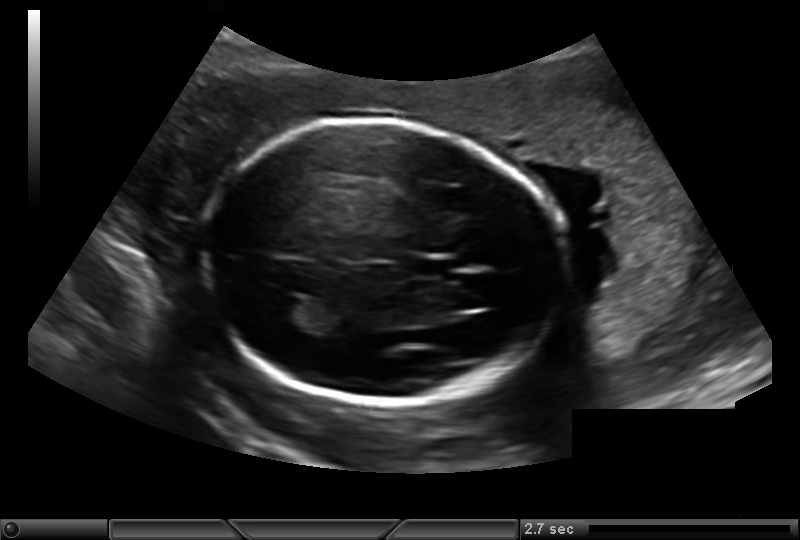
In this fetal head ultrasound, give the bounding box of the lateral ventricle. Image width: 154.2 mm.

[263,290,316,331]